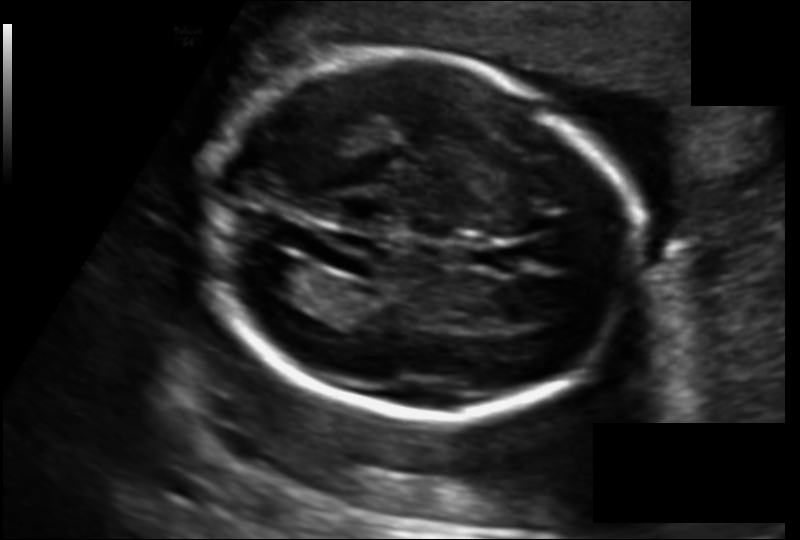
What is the fetal head circumference? Image width is 107.9 mm.

174.4 mm